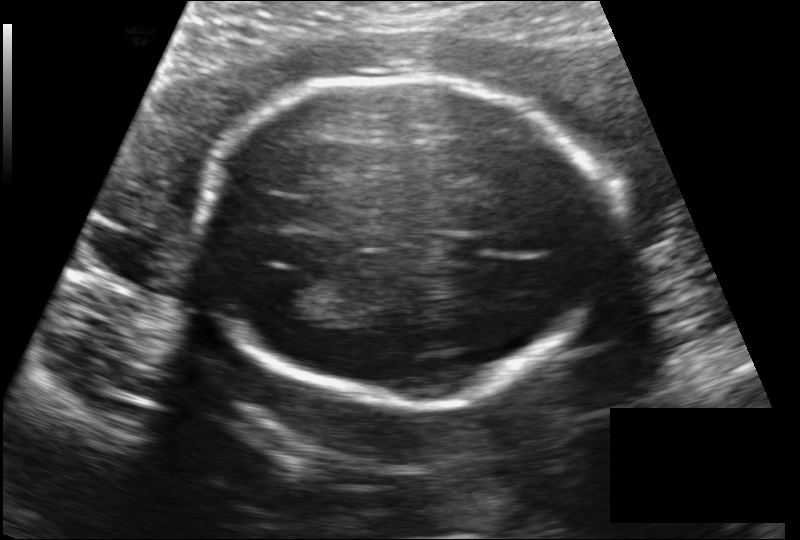
Fetal head ultrasound. Image width: 119.2 mm. Where is the cavum septum pellucidum?

CSP bounding box: [444,235,488,264]